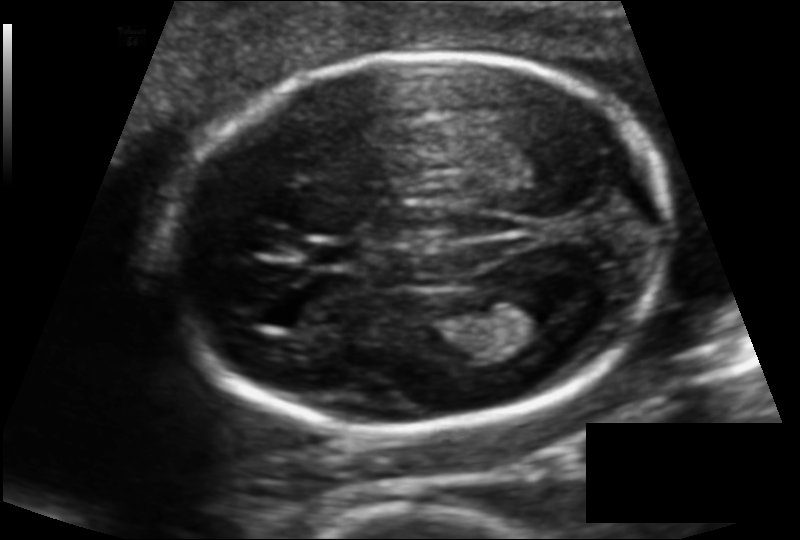
Fetal head ultrasound. Image width: 95.8 mm. Locate the lateral ventricle.

Lateral ventricle: [482,269,580,352]